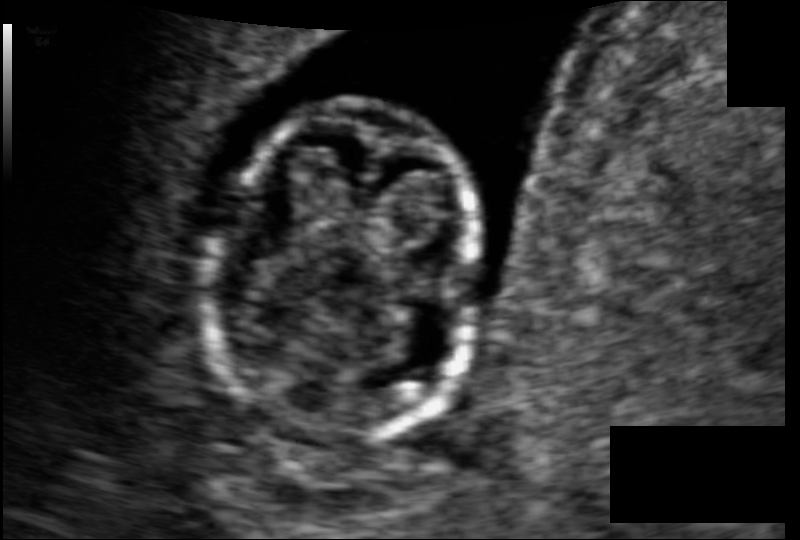
In this fetal head ultrasound, give bounding boxes for the head outline, cavum septum pellucidum (CSP), and lateral ventricle (LV), where visible. Image width: 59.1 mm.

Head: [212,103,478,440]